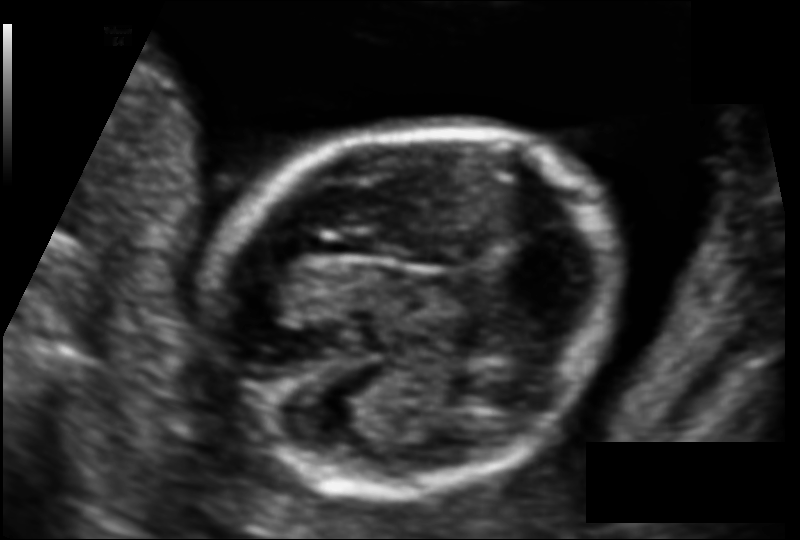
What is the fetal head circumference? Image width is 79.2 mm.

123.4 mm